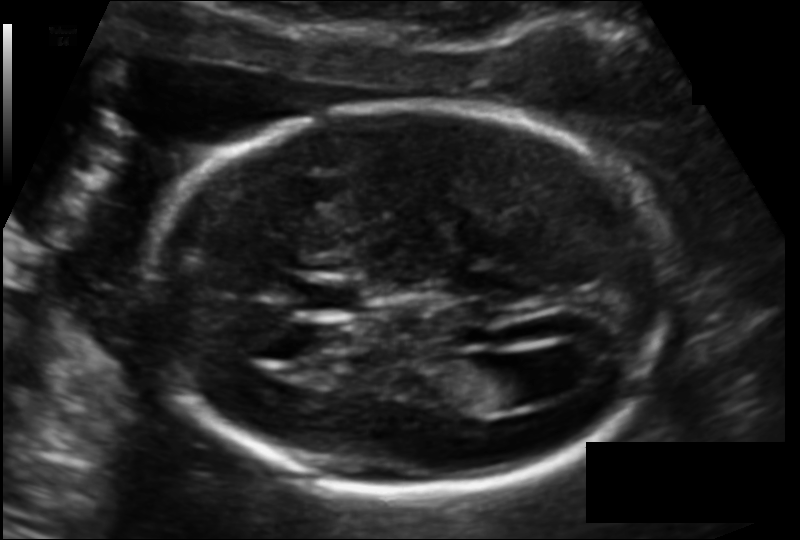
Fetal head ultrasound. Image width: 94.5 mm. Where is the cavum septum pellucidum?

CSP bounding box: [299,277,364,314]